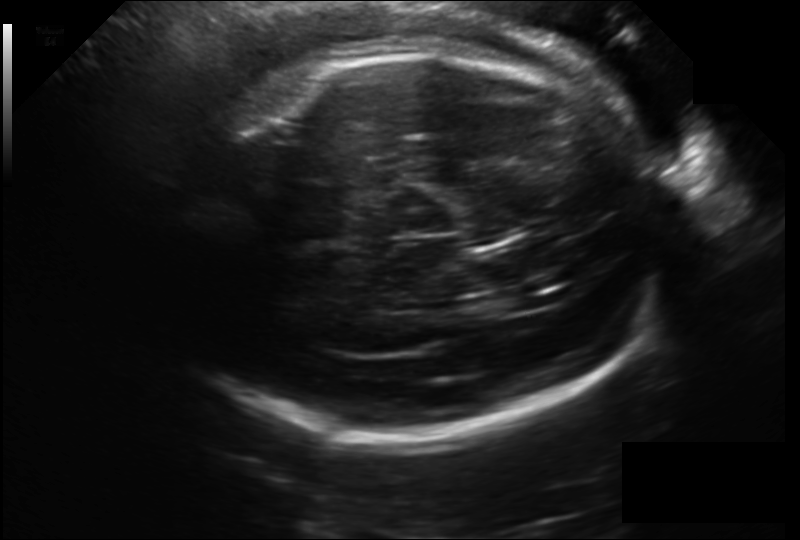
Estimate the fetal head circumference from this 2D ultrasound. Image width: 162.0 mm.

Head circumference: 289.5 mm.